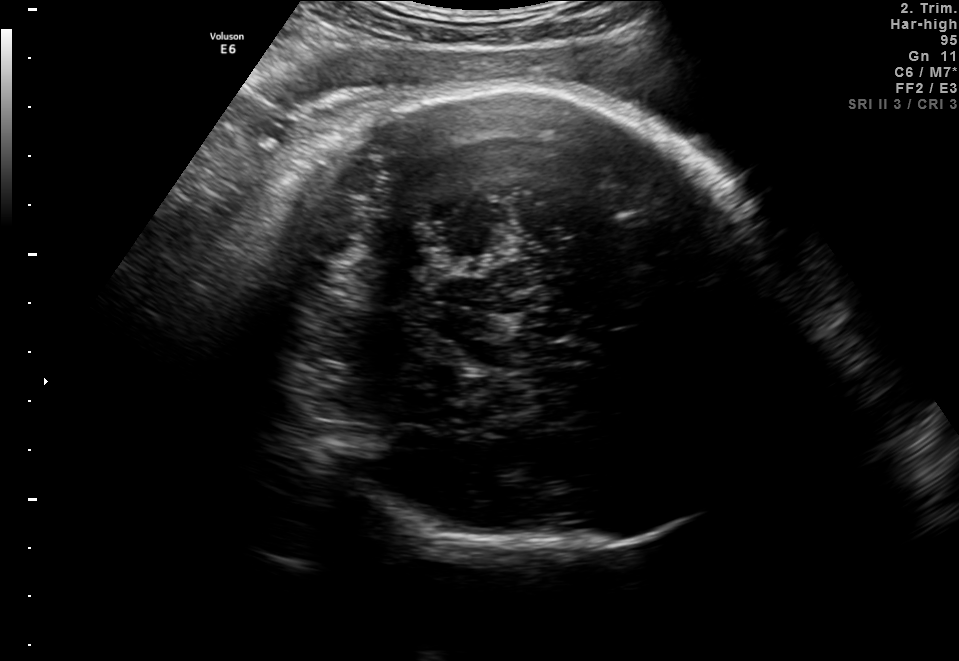
In this fetal brain, trans-thalamic plane, give the bounding box of the fetal head.

[246,88,787,555]